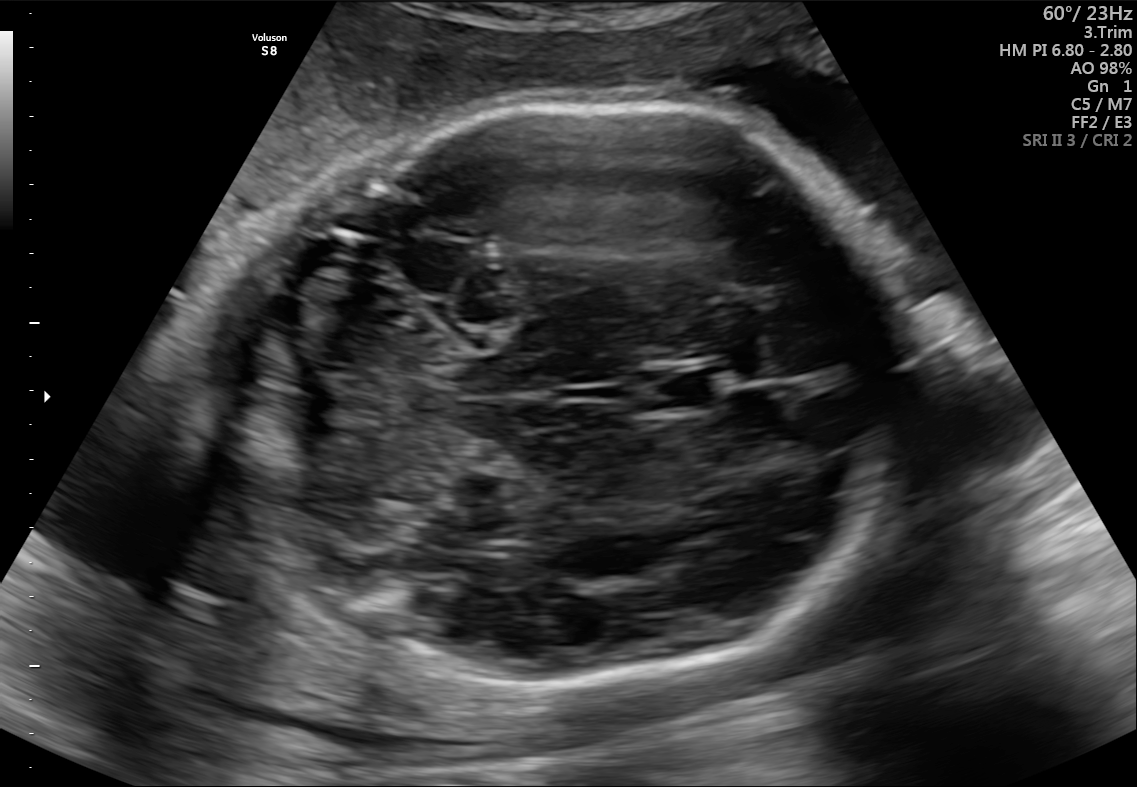
Fetal brain, trans-cerebellum plane. Where is the fetal head?

Head bounding box: [198,105,906,687]